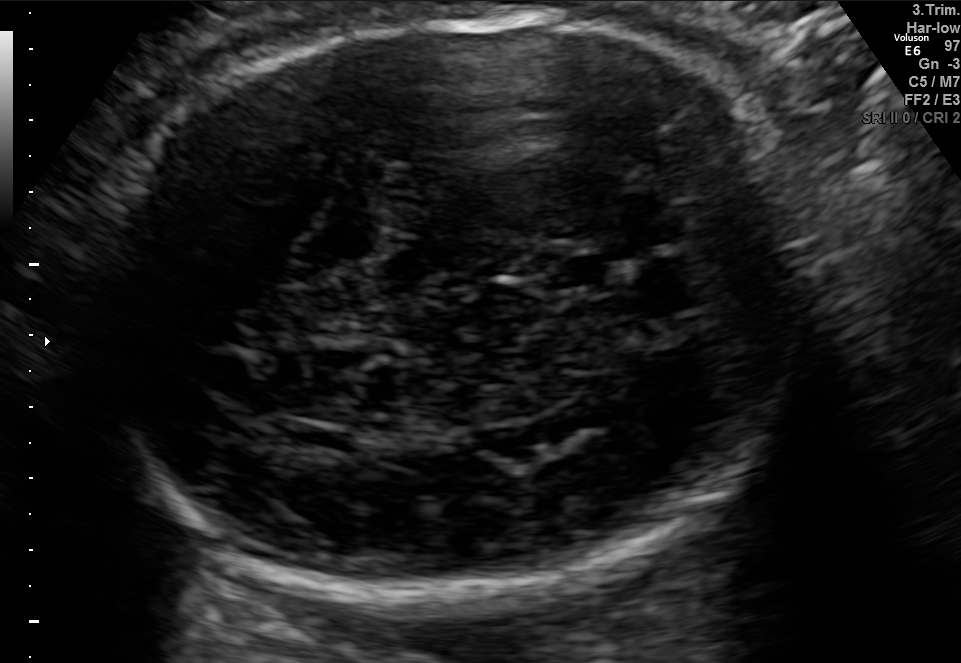
Fetal brain, trans-thalamic plane. Where is the lateral ventricle?

Lateral ventricle bounding box: [283,417,351,460]